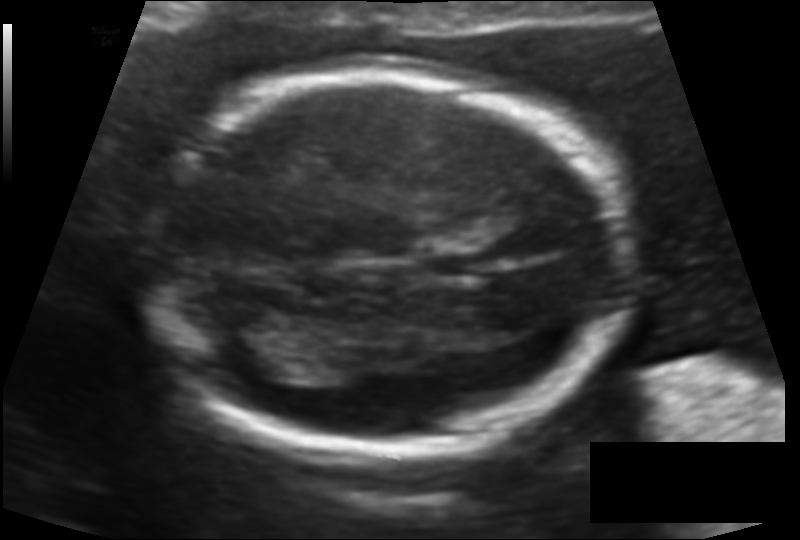
Fetal head ultrasound. Image width: 92.6 mm. Locate the fetal head.

Head: [139,69,622,449]